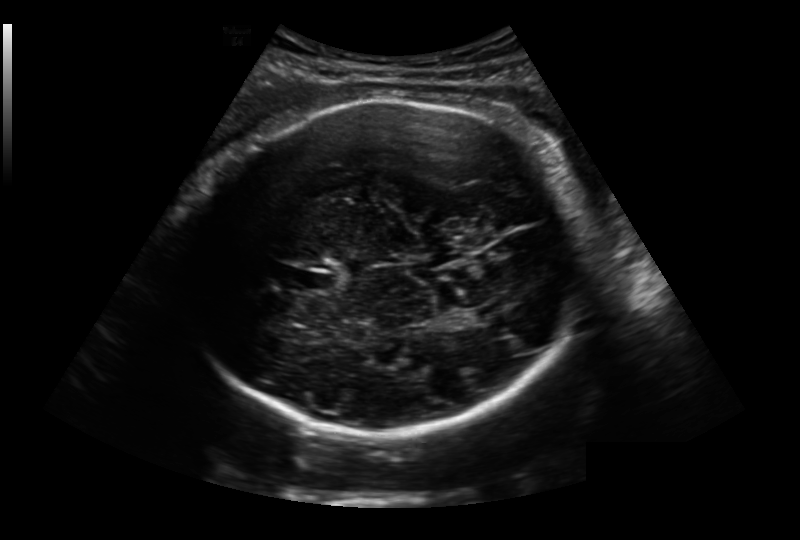
Fetal head ultrasound. Image width: 188.7 mm. Locate the fetal head.

Head: [180,97,593,435]